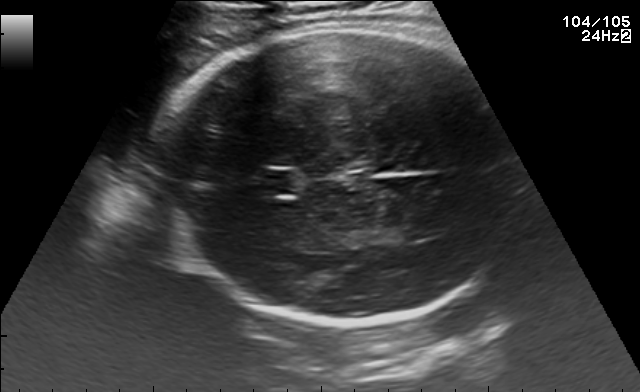
In this fetal brain, trans-thalamic plane, give bounding boxes for the head outline, cavum septum pellucidum (CSP), and lateral ventricle (LV), where visible.

Head: [151,24,508,326]
CSP: [254,169,295,195]